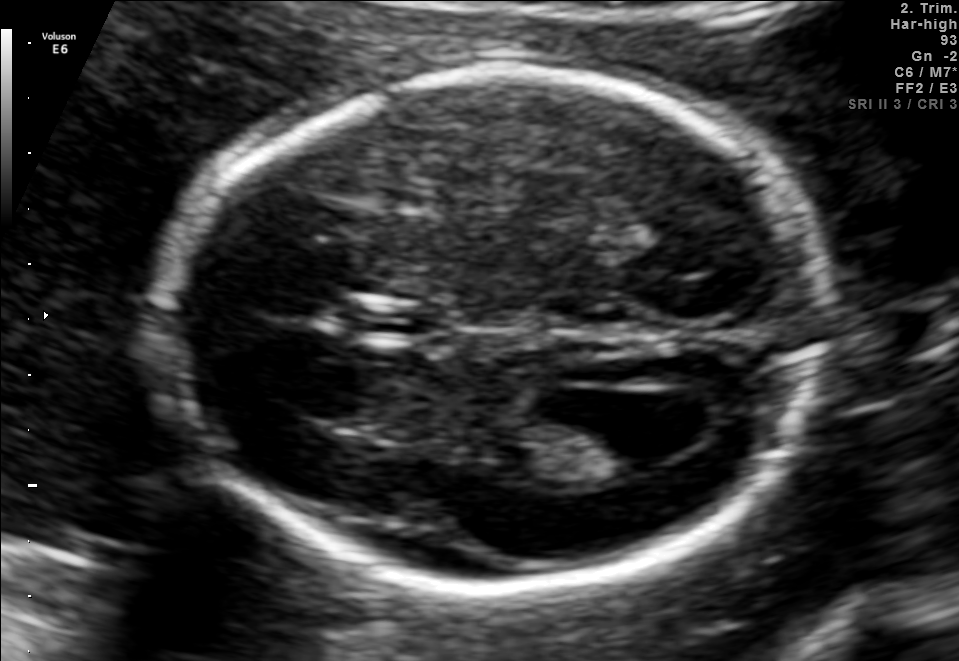
Fetal brain, trans-ventricular plane. Where is the cavum septum pellucidum?

CSP bounding box: [333,291,462,358]